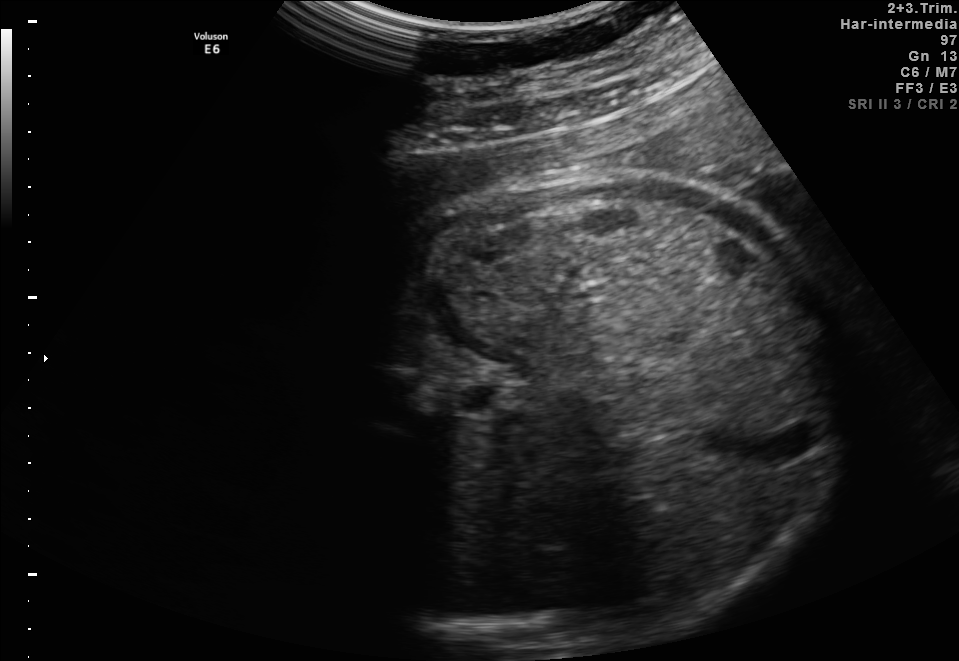
Which standard ultrasound plane is shown: fetal abdomen, fetal brain, fetal femur, fetal thorax, maternal cervix, or other? If it's fetal brain and one of the three standard brain planes (trans-thalamic, trans-cerebellum, trans-ventricular), name which.

Fetal abdomen